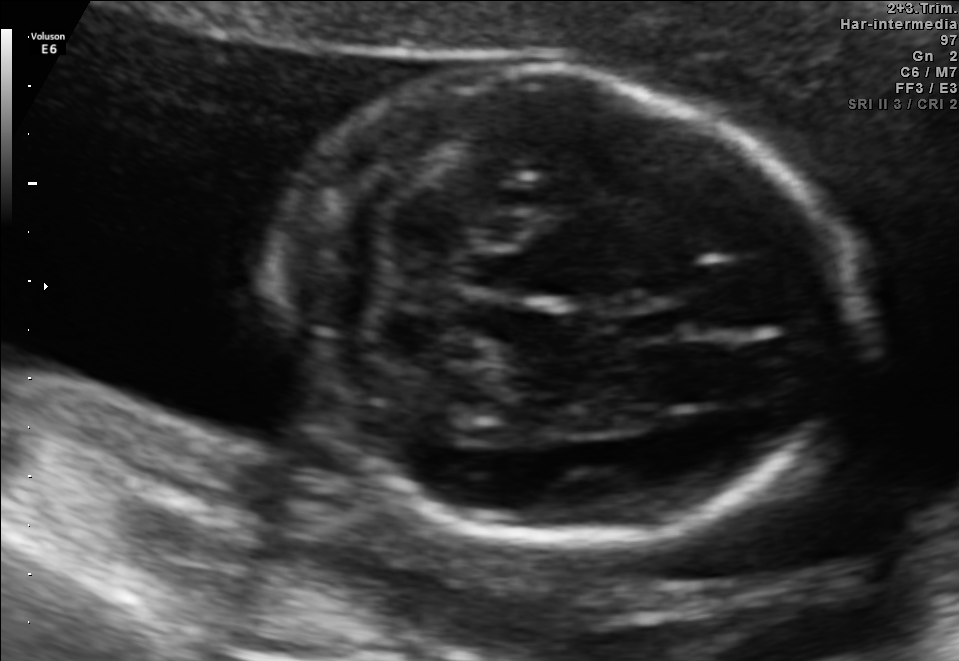
In this fetal brain, trans-cerebellum plane, give the bounding box of the fetal head.

[271,68,858,529]